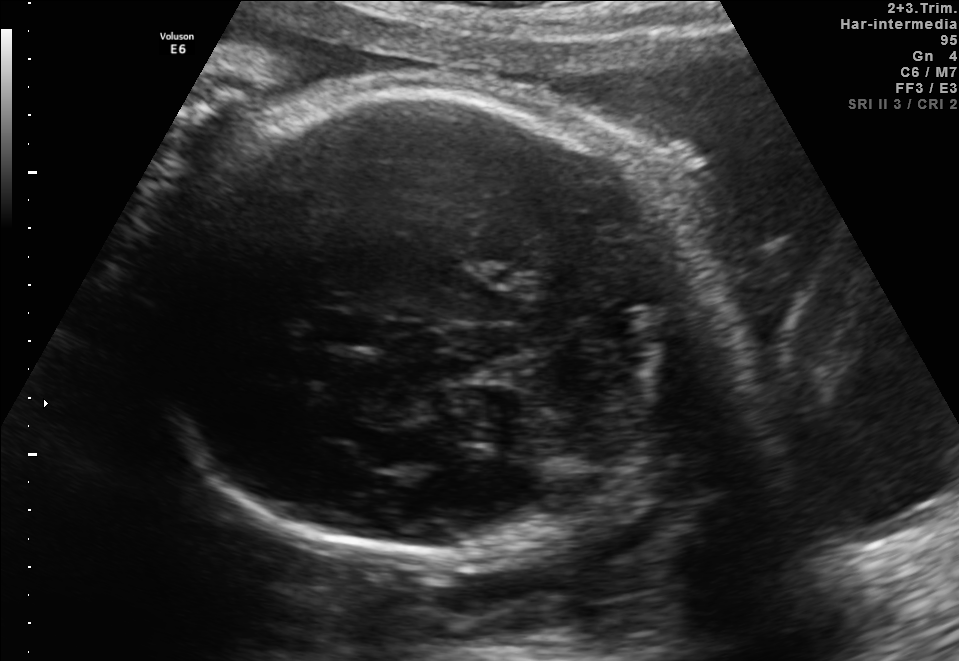
In this fetal brain, trans-thalamic plane, give the bounding box of the cavum septum pellucidum.

[310,308,385,349]